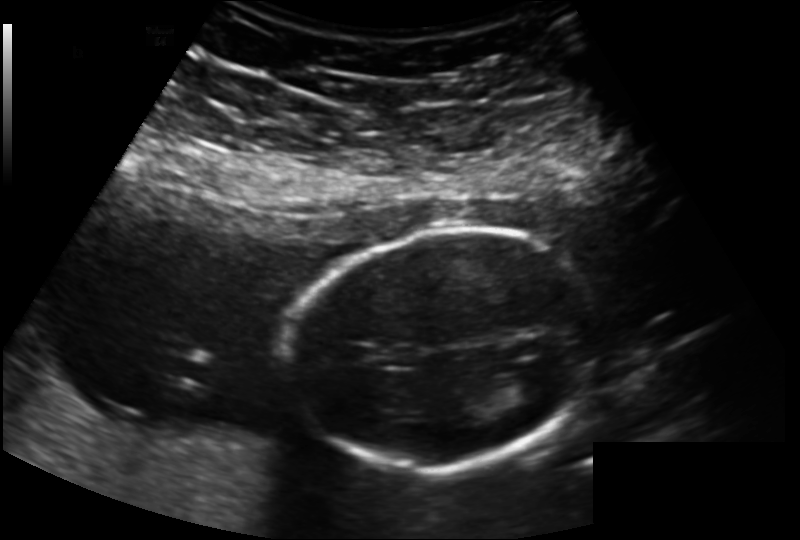
Fetal head ultrasound. Image width: 130.7 mm. Locate the fetal head.

Head: [294,229,597,470]